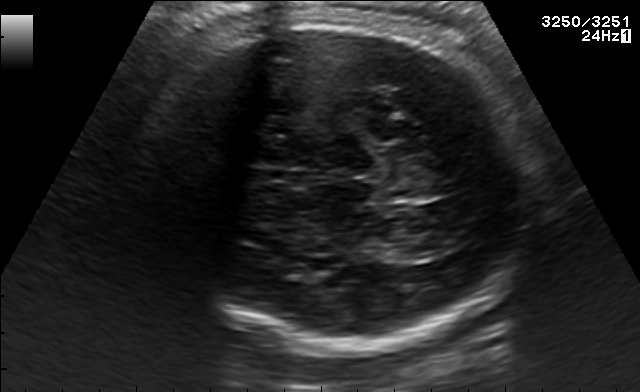
Classify this ultrasound image as one of these — fetal abdomen, fetal brain, fetal femur, fetal thorax, maternal cervix, or other. If it's fetal brain and one of the three standard brain planes (trans-thalamic, trans-cerebellum, trans-ventricular), name which.

Fetal brain (trans-thalamic plane)